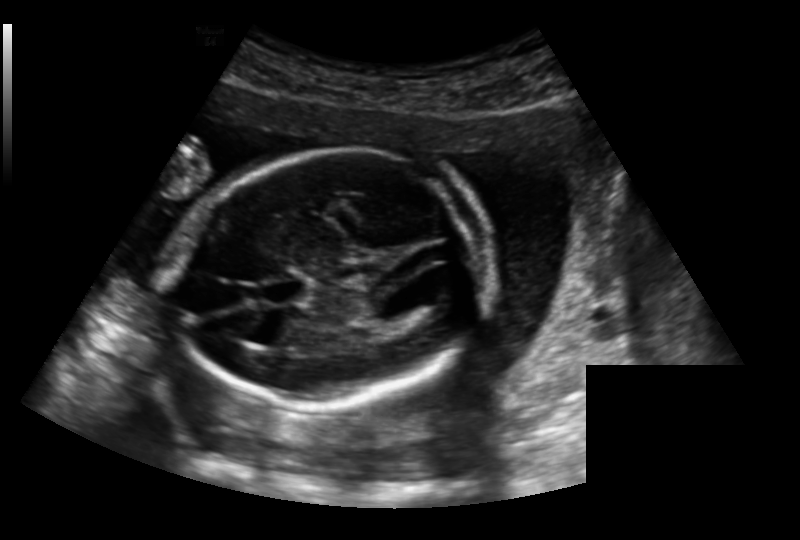
Fetal head ultrasound. Image width: 152.5 mm. Locate the fetal head.

Head: [177,149,483,404]